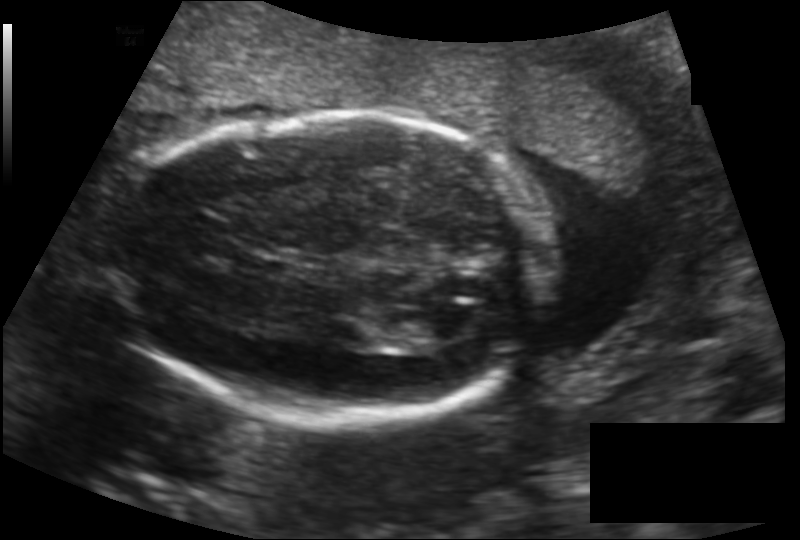
Fetal head ultrasound. Image width: 116.6 mm. Locate the fetal head.

Head: [125,111,548,427]